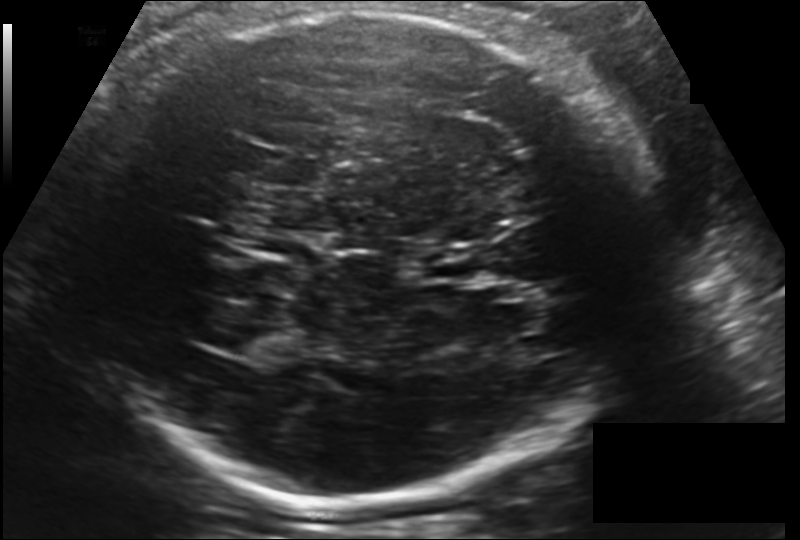
Estimate the fetal head circumference from this 2D ultrasound.

Head circumference: 308.5 mm (image width 145.0 mm).